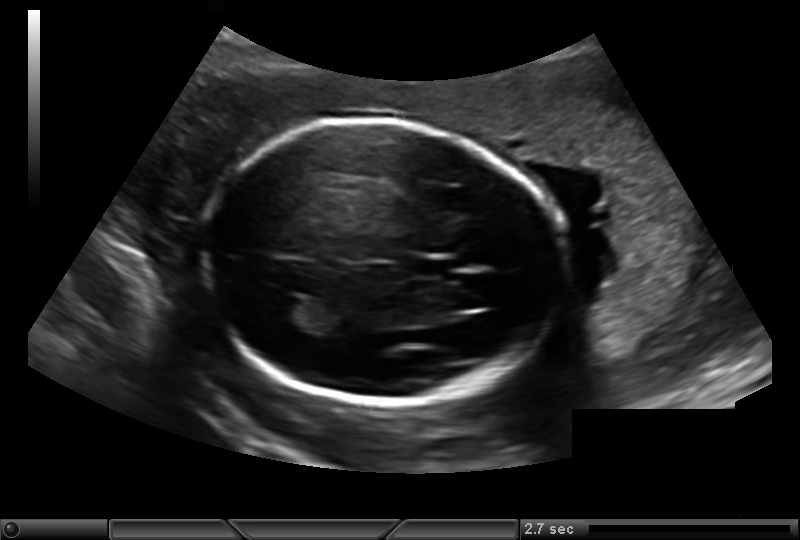
In this fetal head ultrasound, give bounding boxes for the head outline, cavum septum pellucidum (CSP), and lateral ventricle (LV), where visible. Image width: 154.2 mm.

Head: [204,120,563,402]
CSP: [408,257,455,279]
Lateral ventricle: [263,290,316,331]